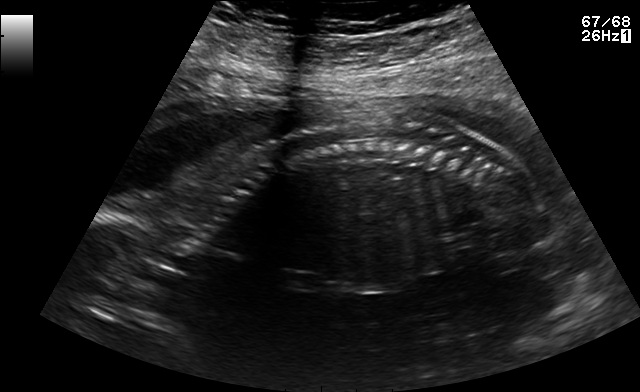
Classify this ultrasound image as one of these — fetal abdomen, fetal brain, fetal femur, fetal thorax, maternal cervix, or other. If it's fetal brain and one of the three standard brain planes (trans-thalamic, trans-cerebellum, trans-ventricular), name which.

Other